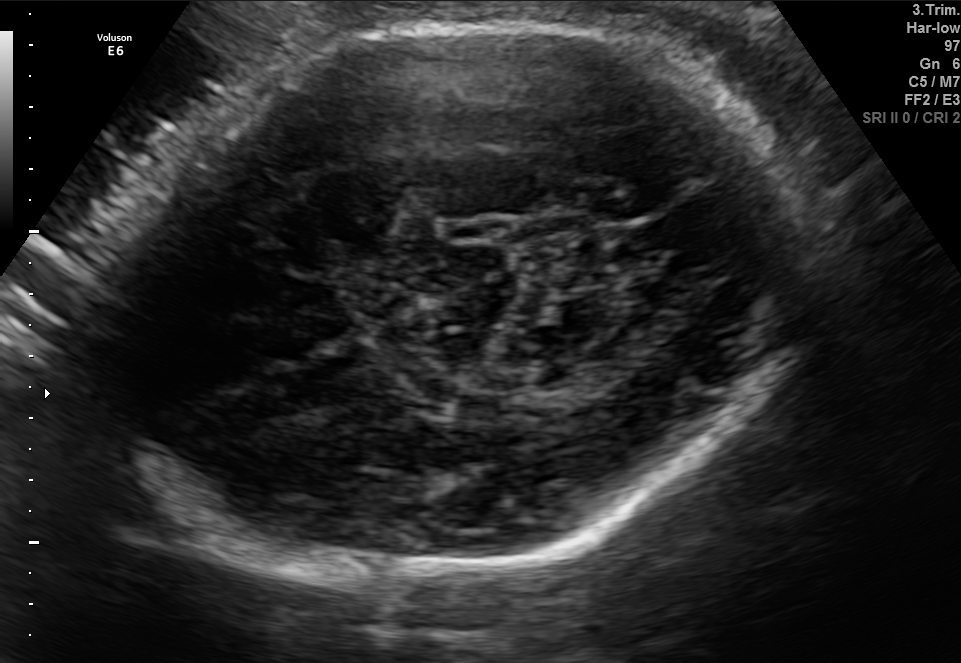
In this fetal brain, trans-thalamic plane, give bounding boxes for the head outline, cavum septum pellucidum (CSP), and lateral ventricle (LV), where visible.

Head: [87,13,818,588]